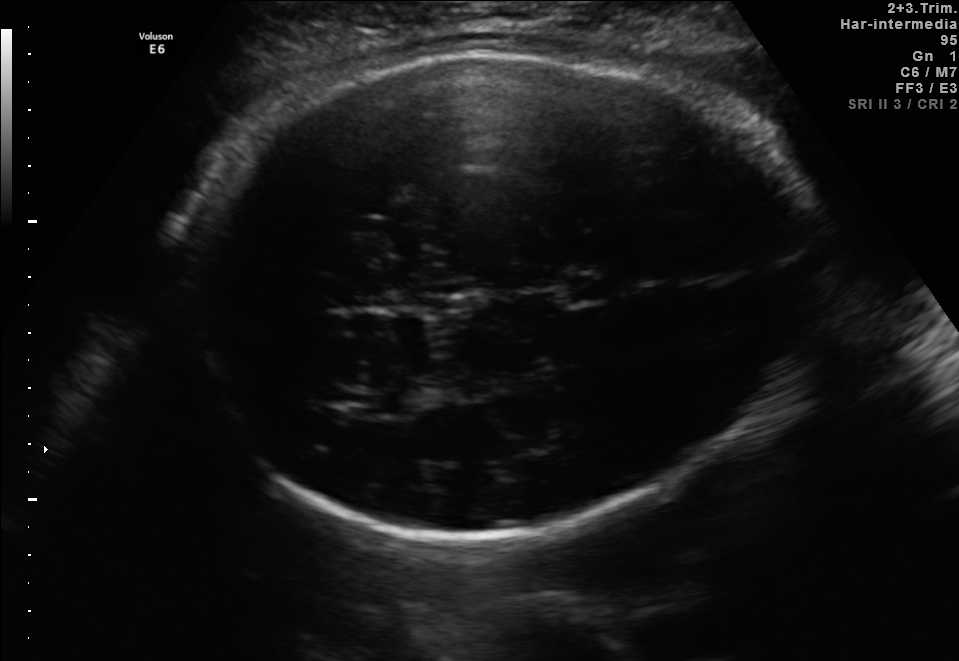
Fetal brain, trans-thalamic plane. Give [x1,y1,x2,y2] bounding boxes for each visible structure among: fetal head, CSP, LV.

Head: [179,54,804,545]
CSP: [566,274,611,304]
Lateral ventricle: [340,389,411,415]